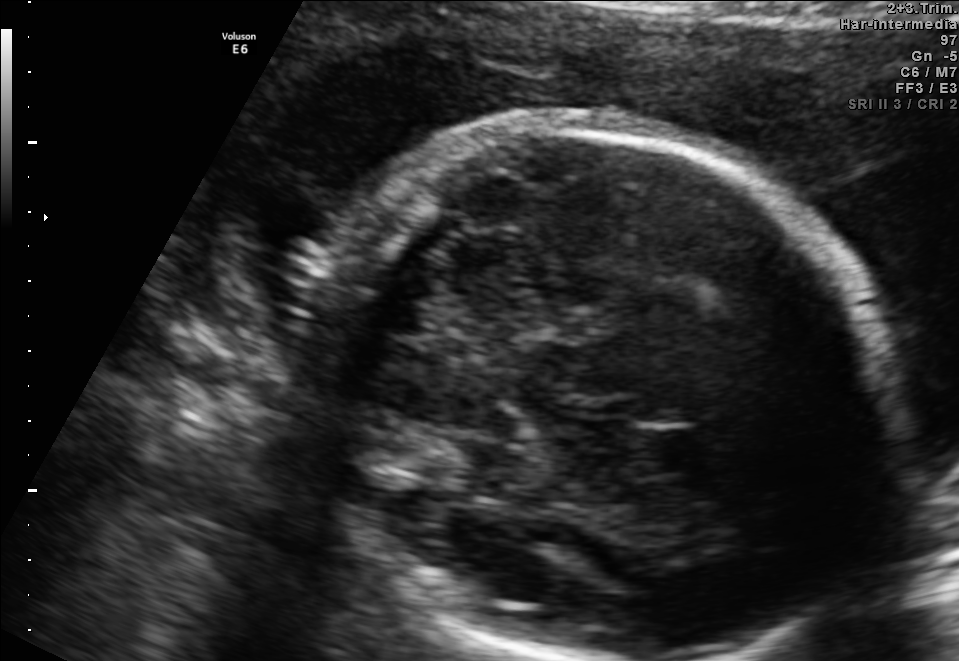
Fetal brain, trans-thalamic plane. Where is the fetal head?

Head bounding box: [304,120,891,657]